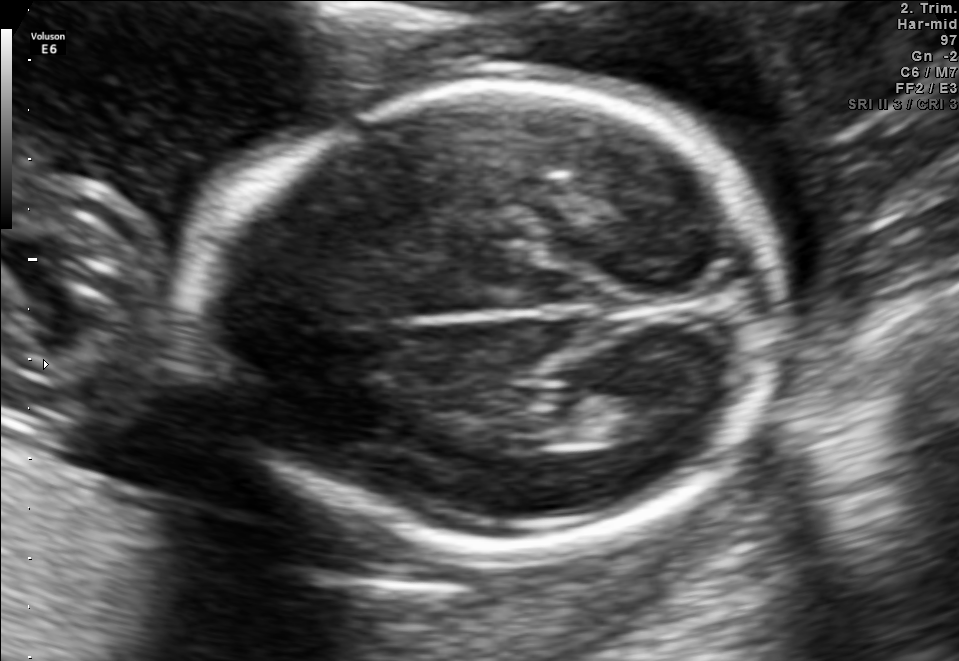
Fetal brain, trans-thalamic plane. Locate the fetal head.

Head: [180,80,789,553]